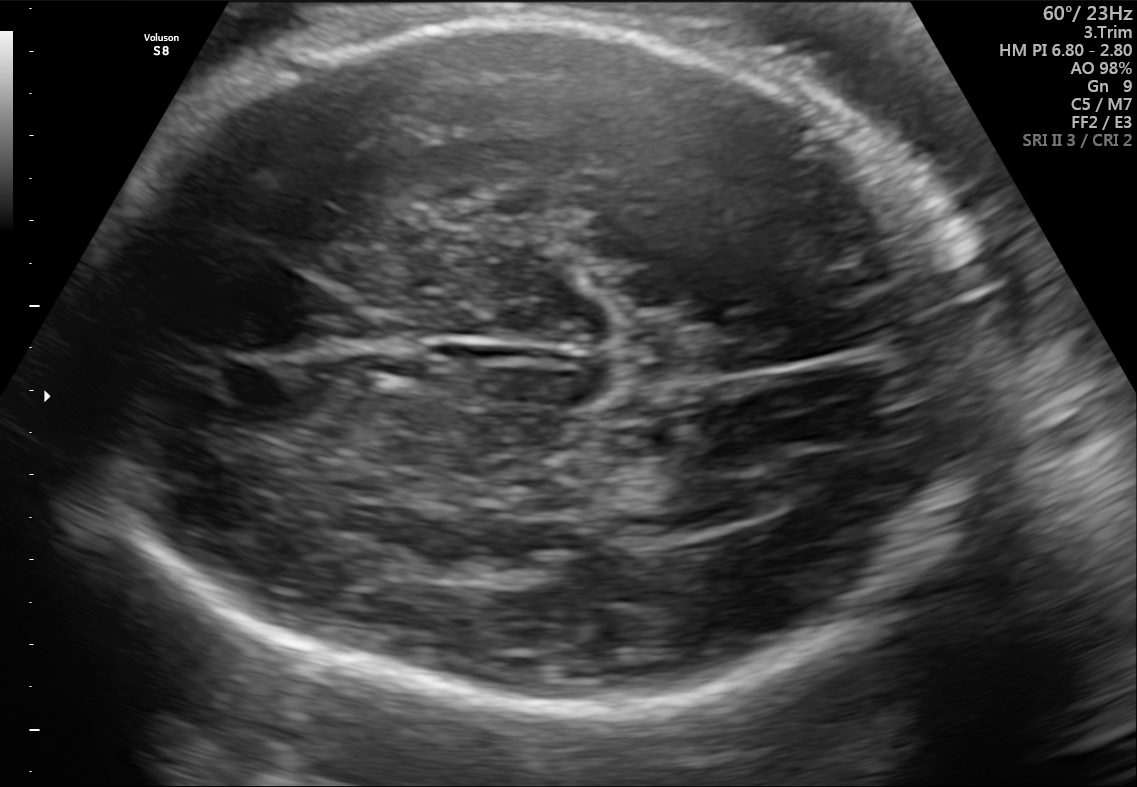
In this fetal brain, trans-thalamic plane, give bounding boxes for the head outline, cavum septum pellucidum (CSP), and lateral ventricle (LV), where visible.

Head: [87,23,977,712]